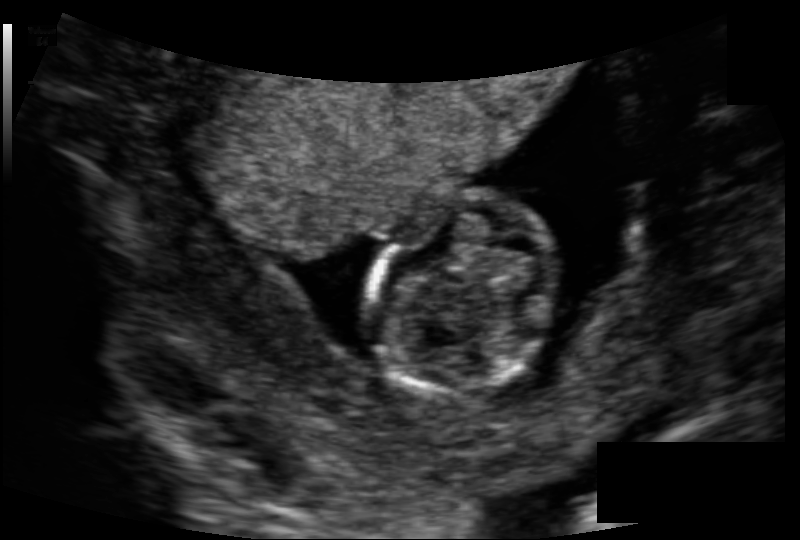
In this fetal head ultrasound, give bounding boxes for the head outline, cavum septum pellucidum (CSP), and lateral ventricle (LV), where visible. Image width: 94.4 mm.

Head: [371,193,561,391]